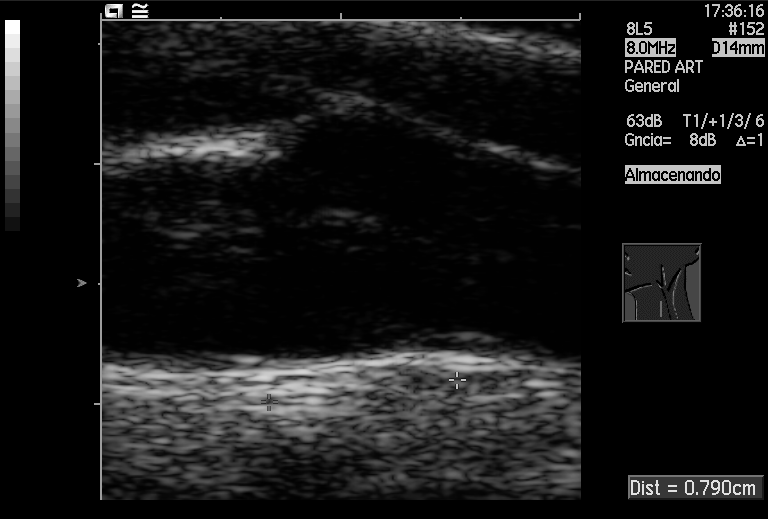
This is a 2D ultrasound frame. Does it show fetal abdomen, fetal brain, fetal femur, fetal thorax, maternal cervix, or other? If it's fetal brain and one of the three standard brain planes (trans-thalamic, trans-cerebellum, trans-ventricular), name which.

Other